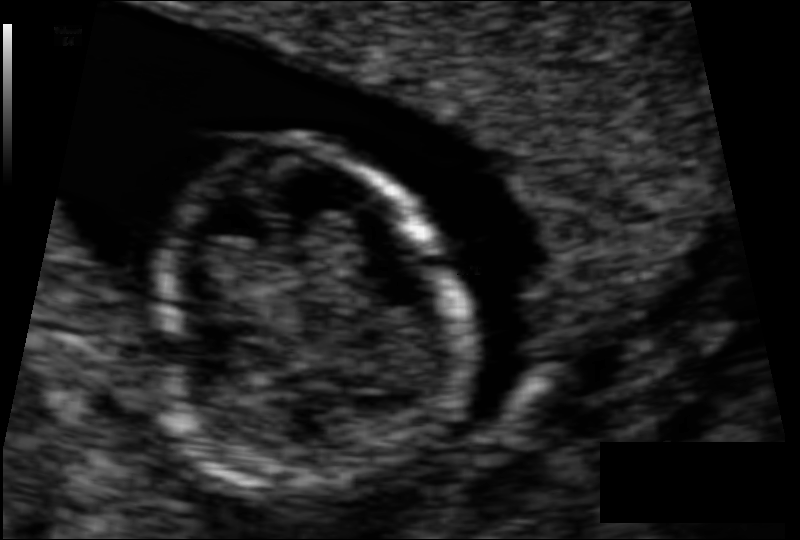
Fetal head ultrasound. Image width: 49.5 mm. Locate the fetal head and, if visible, the cavum septum pellucidum (CSP) and lateral ventricle (LV). Give bounding boxes as [x1,y1,x2,y2].

Head: [147,138,458,485]